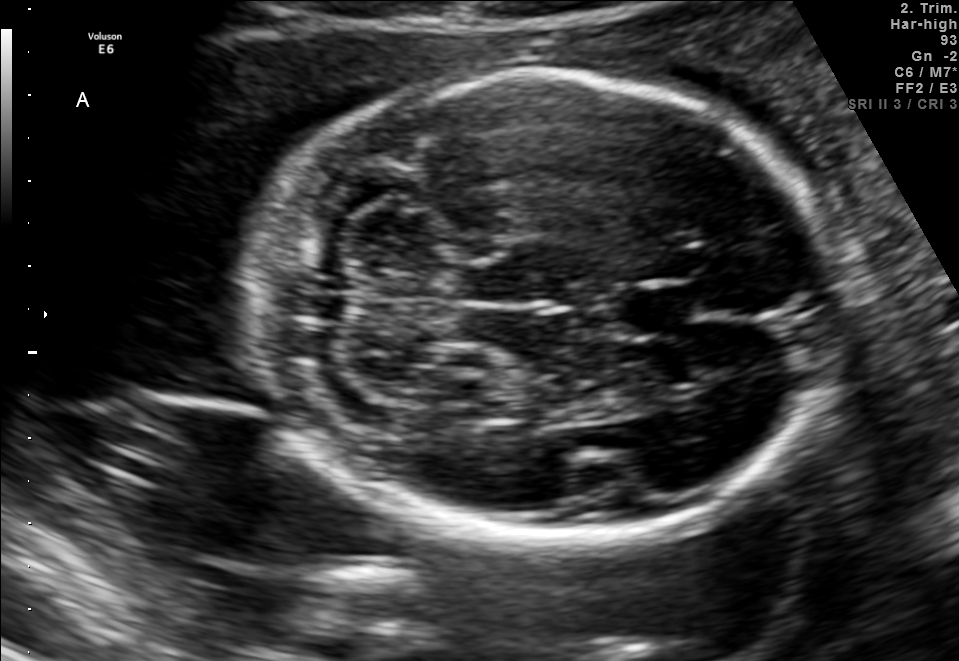
In this fetal brain, trans-cerebellum plane, give bounding boxes for the head outline, cavum septum pellucidum (CSP), and lateral ventricle (LV), where visible.

Head: [257,74,836,541]
CSP: [615,279,697,340]